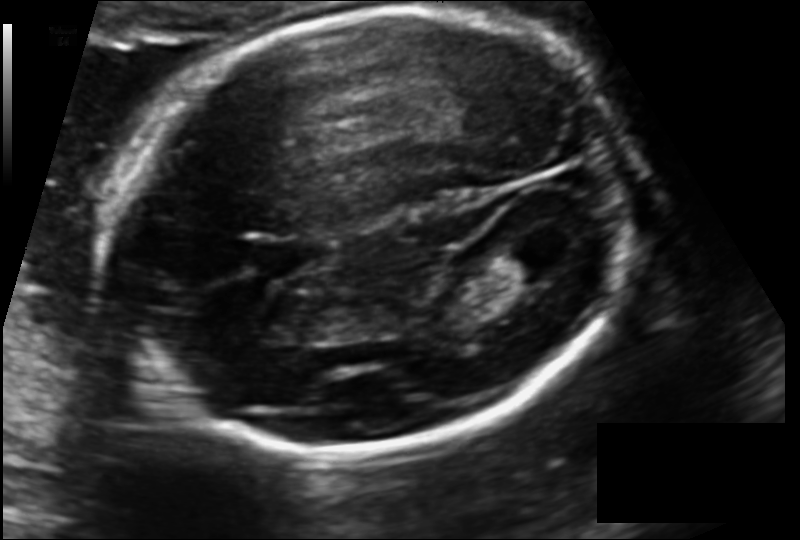
From this fetal ultrasound, estimate the head circumference (image width 105.5 mm).

Head circumference: 204.9 mm.